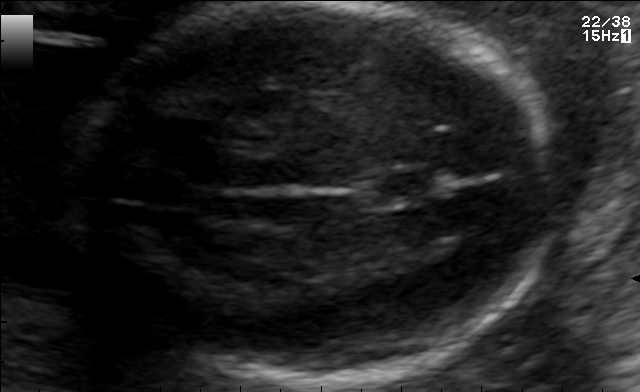
Fetal brain, trans-thalamic plane. Locate the fetal head.

Head: [64,4,557,383]